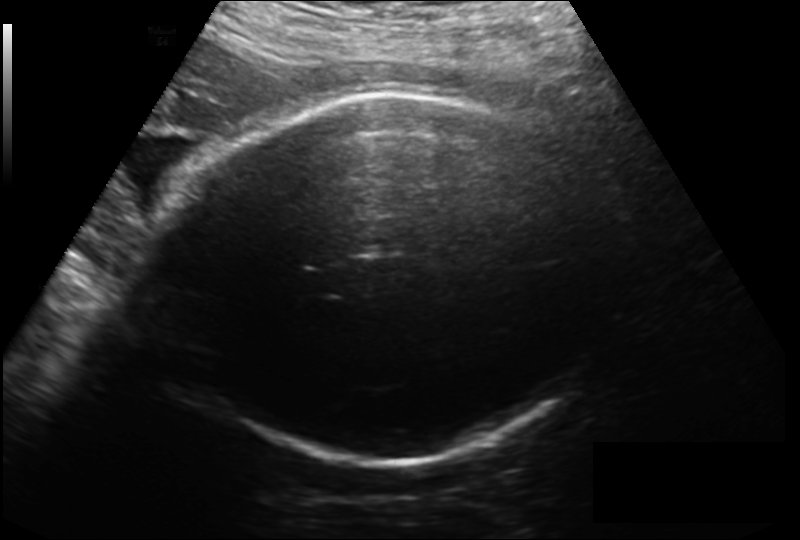
Fetal head ultrasound. Image width: 171.5 mm. Locate the fetal head.

Head: [159,94,609,462]